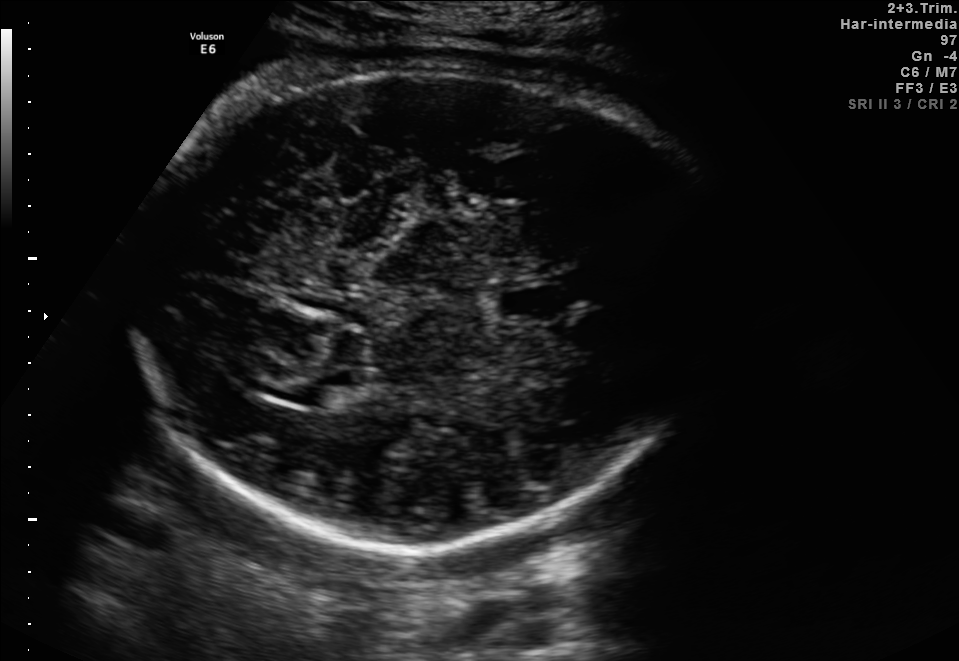
In this fetal brain, trans-thalamic plane, give the bounding box of the cavum septum pellucidum.

[497,280,561,319]